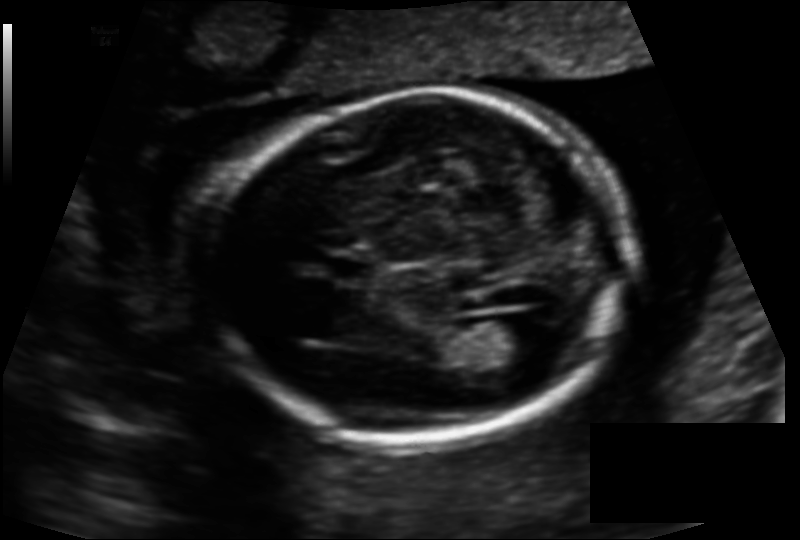
In this fetal head ultrasound, give the bounding box of the lateral ventricle. Image width: 107.3 mm.

[491,306,559,363]